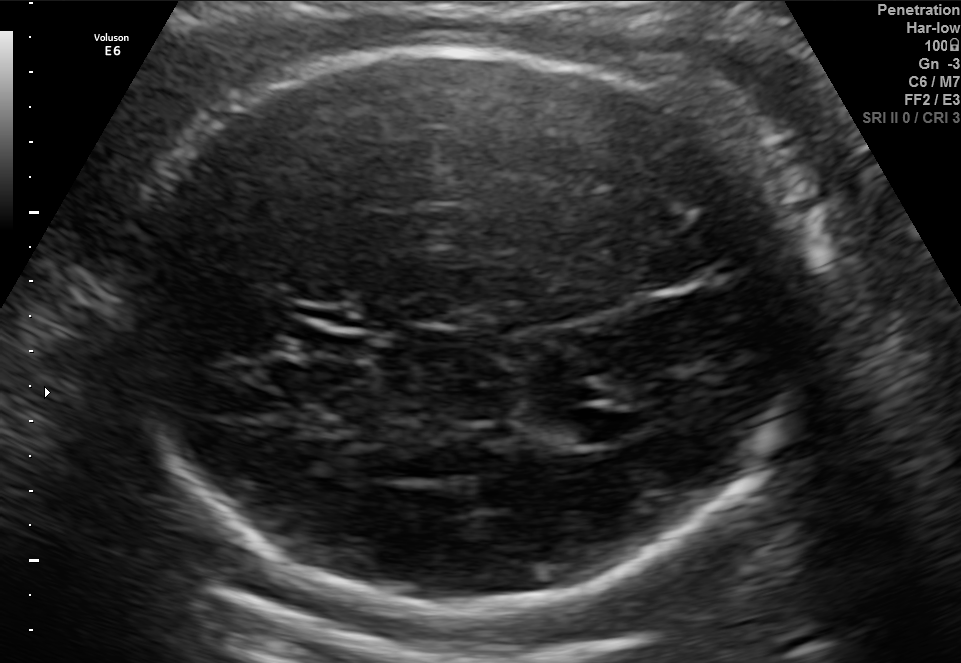
Fetal brain, trans-ventricular plane. Locate the cavum septum pellucidum.

CSP: [292,294,370,341]